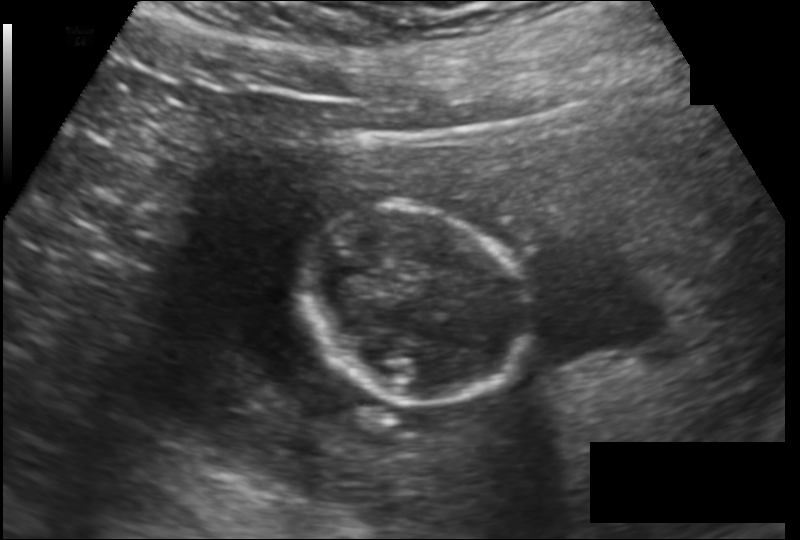
What is the fetal head circumference? Image width is 119.2 mm.

105.6 mm